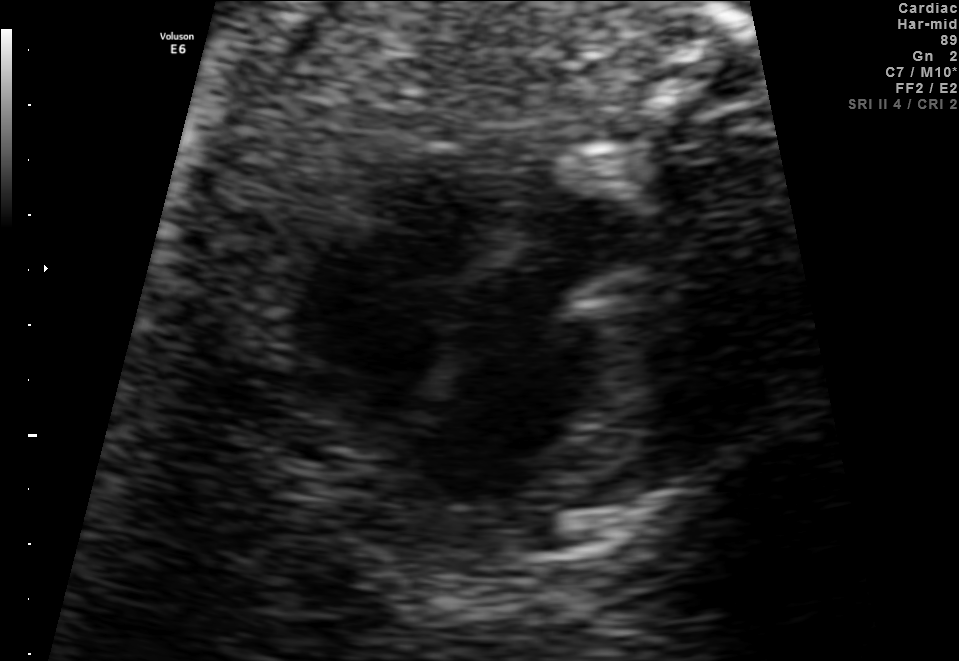
Identify the standard plane in this ultrasound image: fetal abdomen, fetal brain, fetal femur, fetal thorax, maternal cervix, or other. If it's fetal brain and one of the three standard brain planes (trans-thalamic, trans-cerebellum, trans-ventricular), name which.

Fetal thorax